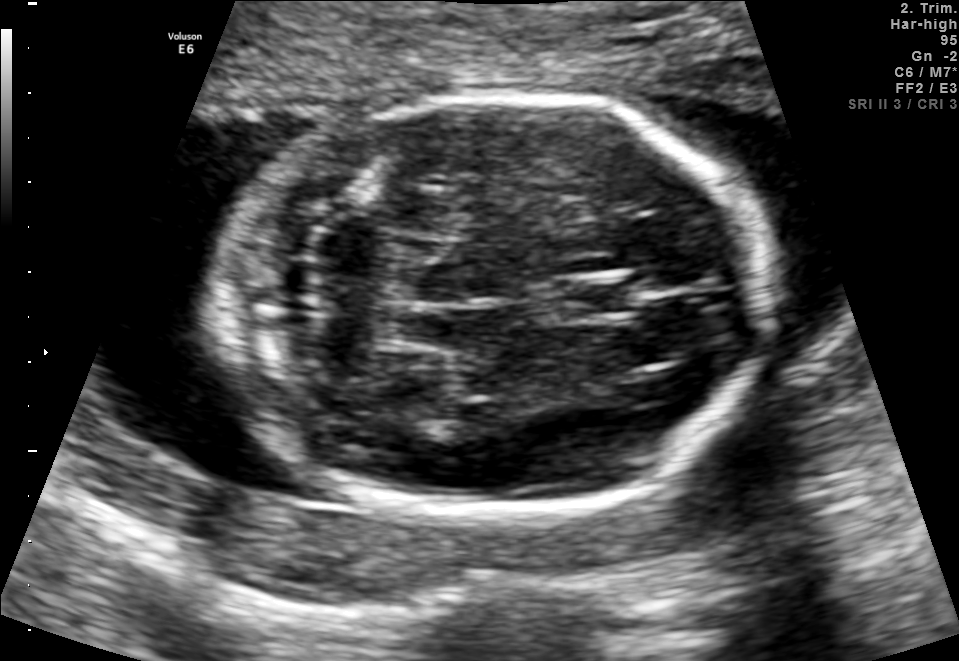
Fetal brain, trans-cerebellum plane. Locate the cavum septum pellucidum.

CSP: [547,277,634,322]